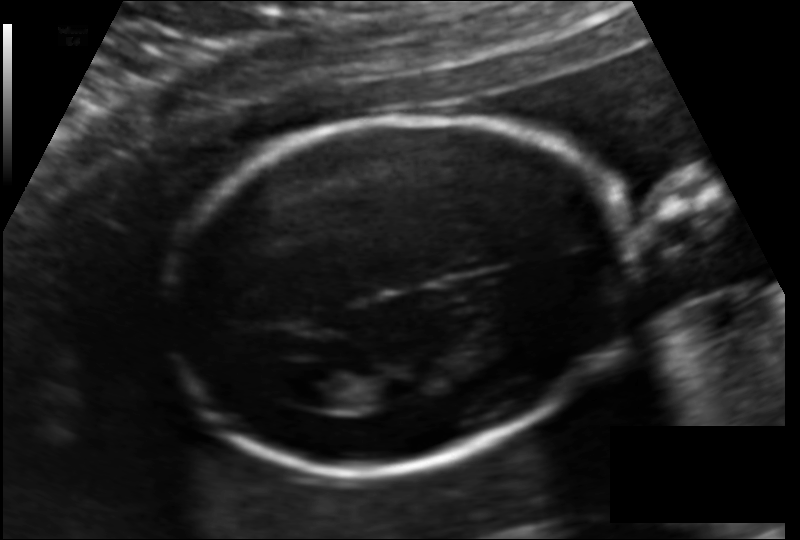
Estimate the fetal head circumference from this 2D ultrasound.

Head circumference: 166.8 mm (image width 101.5 mm).